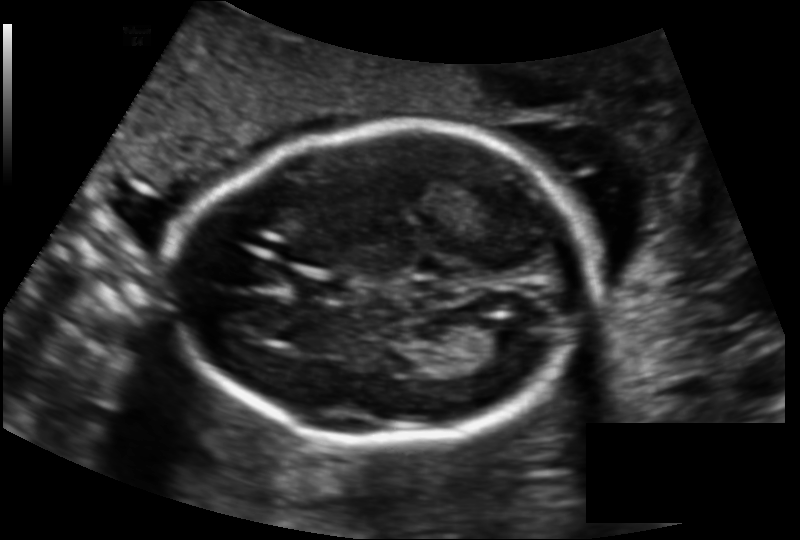
Fetal head ultrasound. Image width: 109.7 mm. Give [x1,y1,x2,y2] bounding boxes for each visible structure among: fetal head, CSP, LV.

Head: [177,124,593,444]
CSP: [297,272,351,303]
Lateral ventricle: [469,315,532,364]